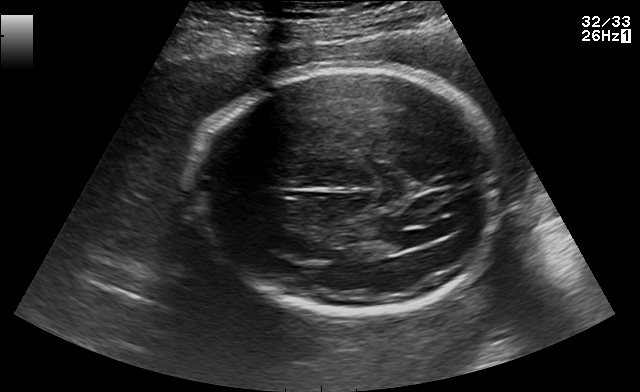
Fetal brain, trans-ventricular plane. Locate the fetal head.

Head: [191,63,507,320]